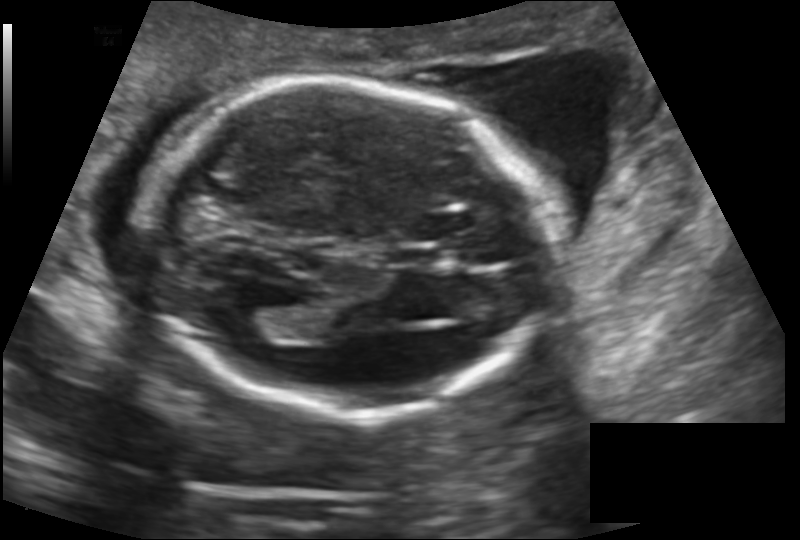
Fetal head ultrasound. Image width: 116.4 mm. Locate the fetal head and, if visible, the cavum septum pellucidum (CSP) and lateral ventricle (LV). Give bounding boxes as [x1,y1,x2,y2].

Head: [141,80,547,414]
CSP: [389,247,442,268]
Lateral ventricle: [225,307,278,339]